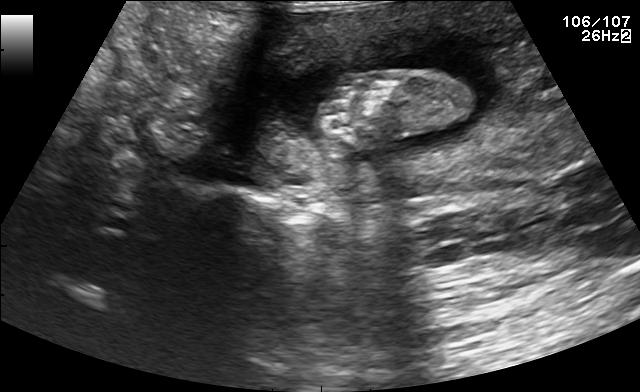
This is a 2D ultrasound frame. Does it show fetal abdomen, fetal brain, fetal femur, fetal thorax, maternal cervix, or other? If it's fetal brain and one of the three standard brain planes (trans-thalamic, trans-cerebellum, trans-ventricular), name which.

Other